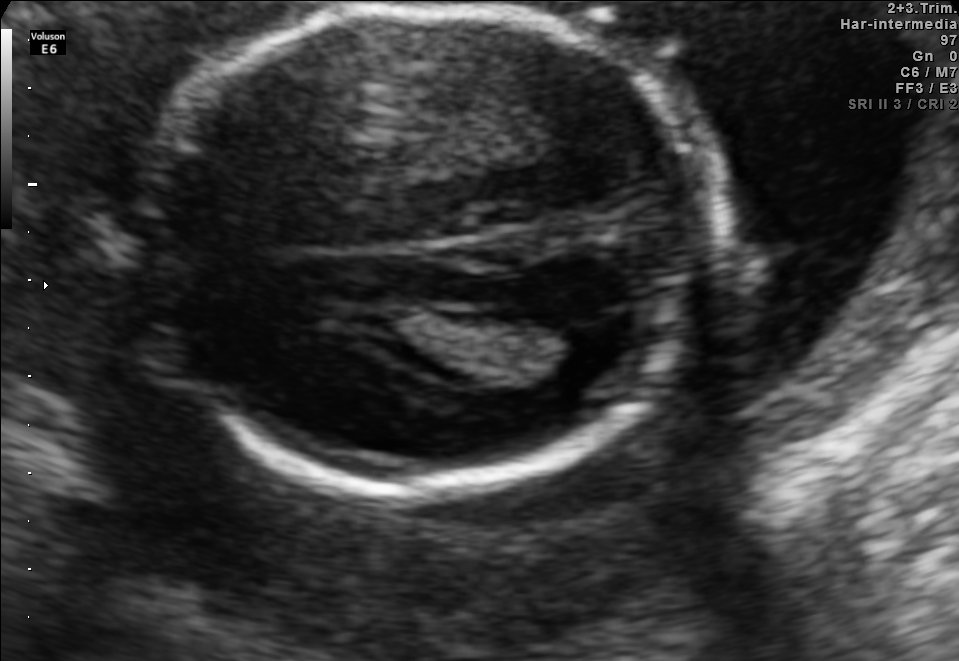
In this fetal brain, trans-thalamic plane, give bounding boxes for the head outline, cavum septum pellucidum (CSP), and lateral ventricle (LV), where visible.

Head: [147,7,708,492]